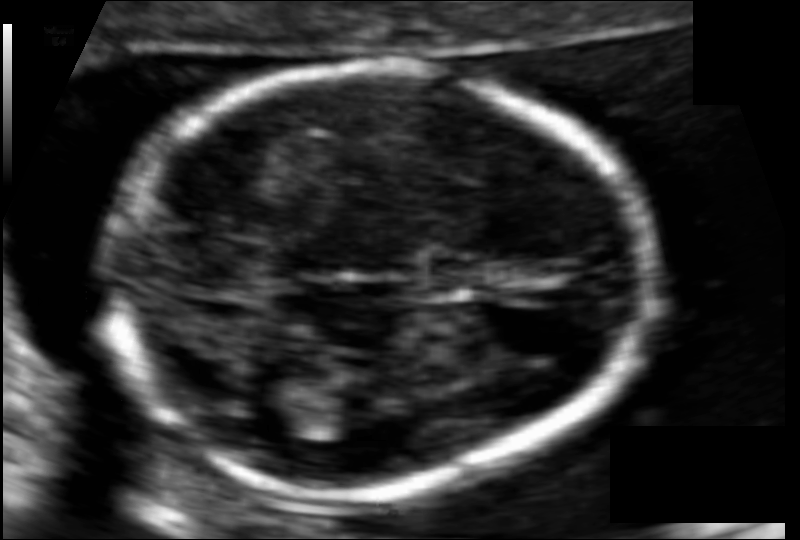
In this fetal head ultrasound, give bounding boxes for the head outline, cavum septum pellucidum (CSP), and lateral ventricle (LV), where visible. Image width: 67.6 mm.

Head: [105,67,645,501]